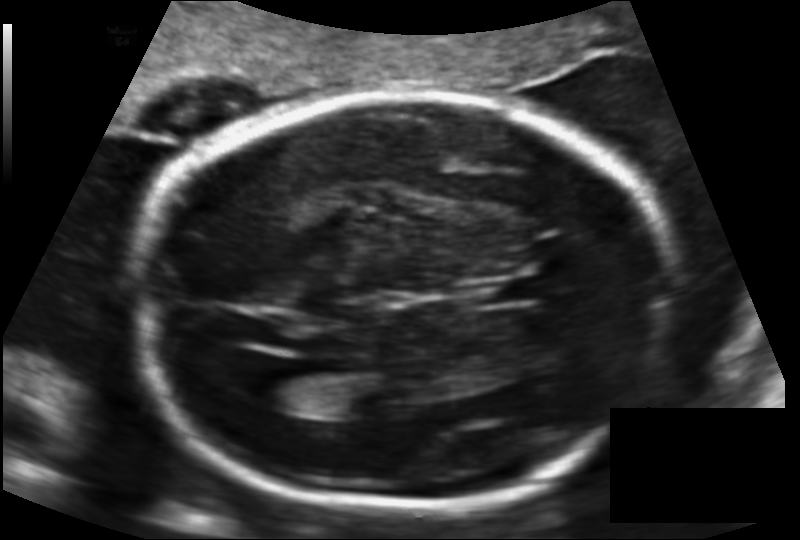
Estimate the fetal head circumference from this 2D ultrasound. Image width: 113.0 mm.

Head circumference: 221.3 mm.